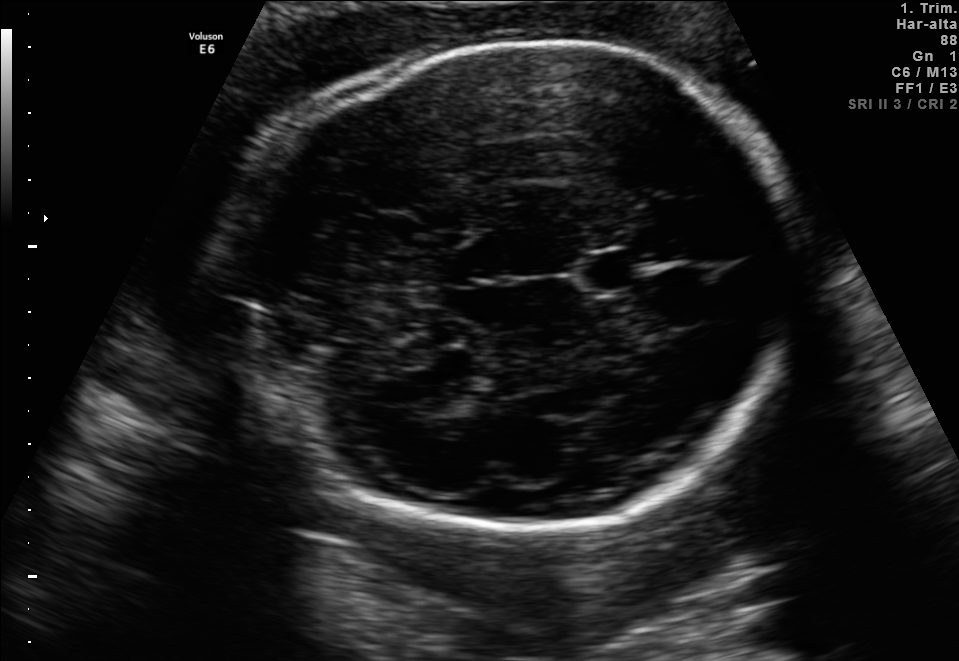
In this fetal brain, trans-thalamic plane, give the bounding box of the cavum septum pellucidum.

[582,248,640,293]